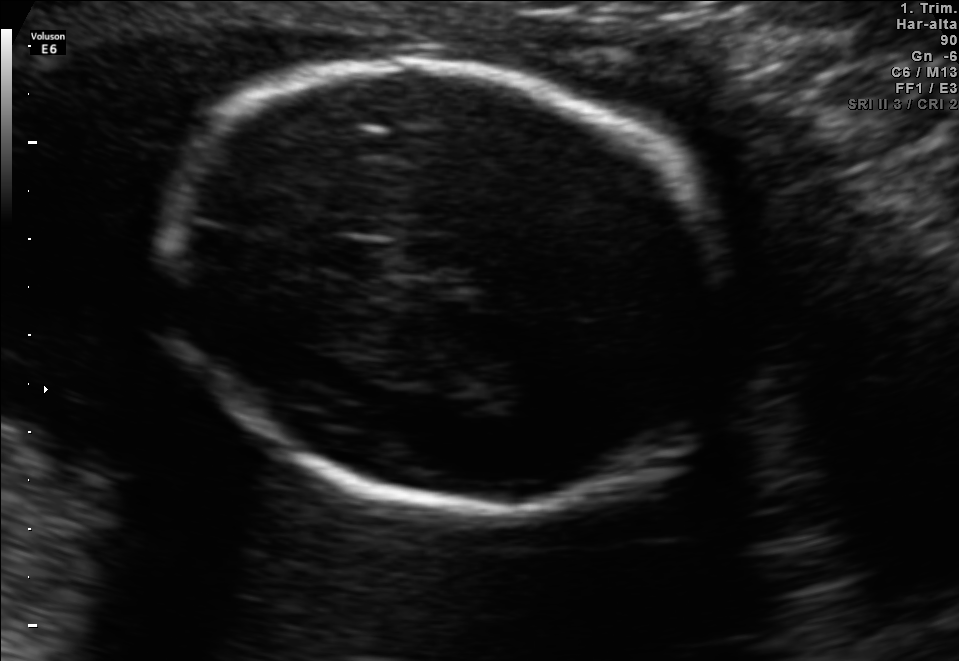
Fetal brain, trans-thalamic plane. Locate the fetal head.

Head: [164,60,727,515]